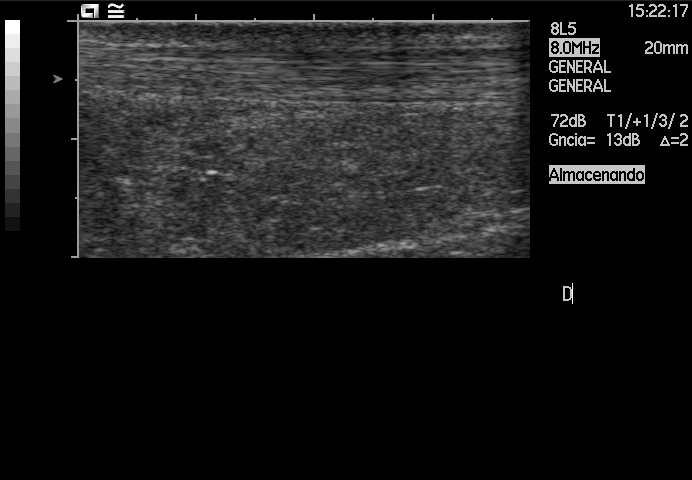
This is a 2D ultrasound frame. Does it show fetal abdomen, fetal brain, fetal femur, fetal thorax, maternal cervix, or other? If it's fetal brain and one of the three standard brain planes (trans-thalamic, trans-cerebellum, trans-ventricular), name which.

Other